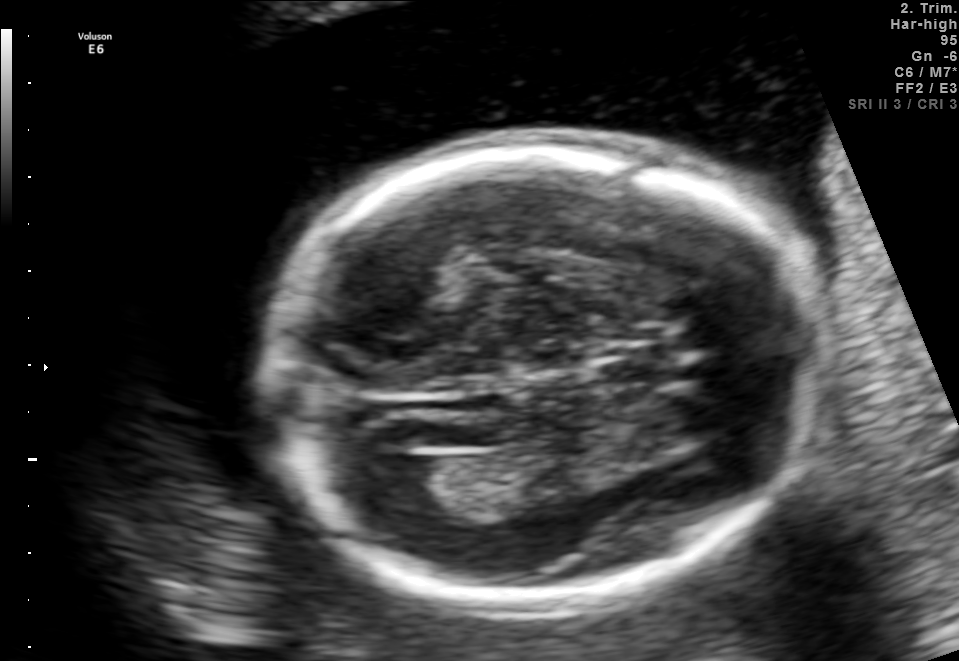
Fetal brain, trans-ventricular plane. Where is the fetal head?

Head bounding box: [248,128,841,617]